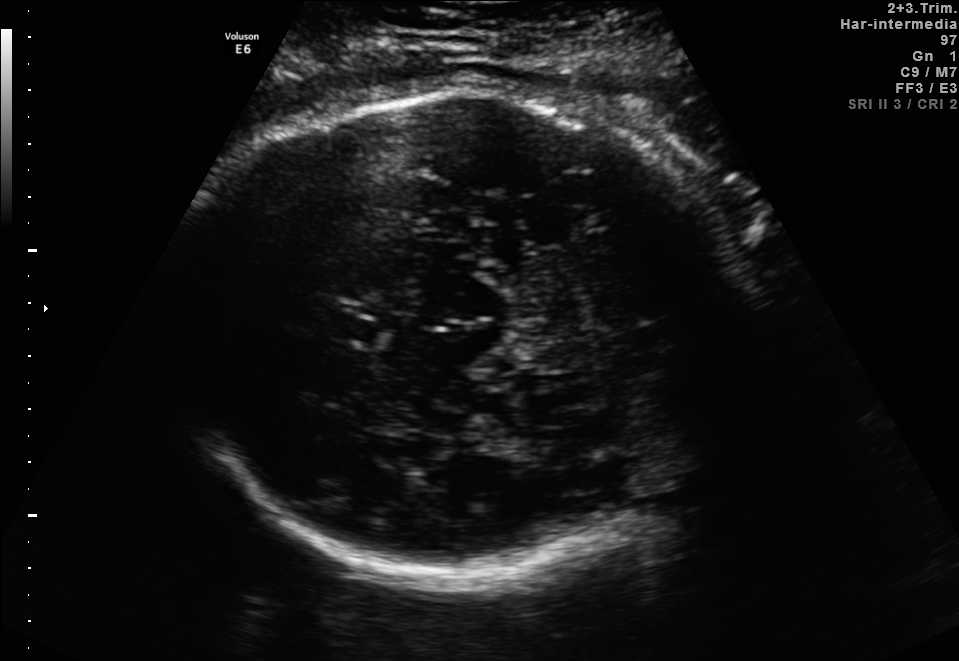
In this fetal brain, trans-thalamic plane, give bounding boxes for the head outline, cavum septum pellucidum (CSP), and lateral ventricle (LV), where visible.

Head: [164,87,753,574]
CSP: [329,313,378,344]